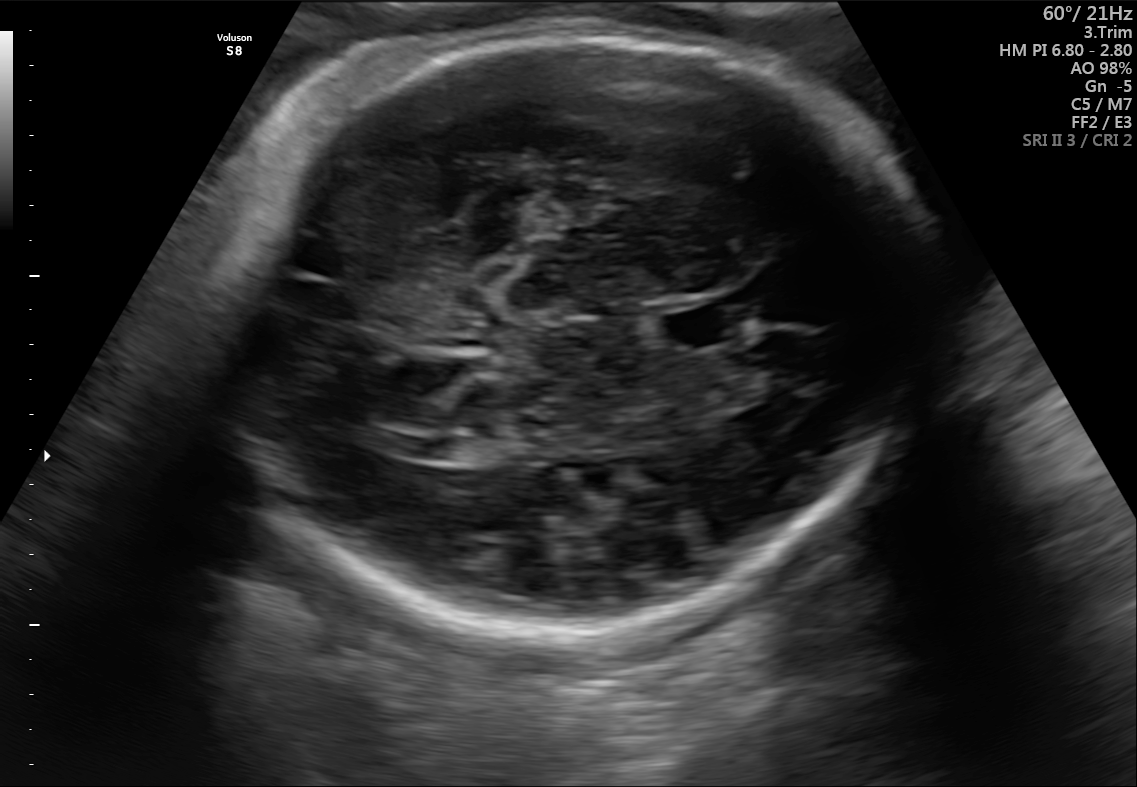
Fetal brain, trans-thalamic plane. Where is the cavum septum pellucidum?

CSP bounding box: [654,294,751,359]